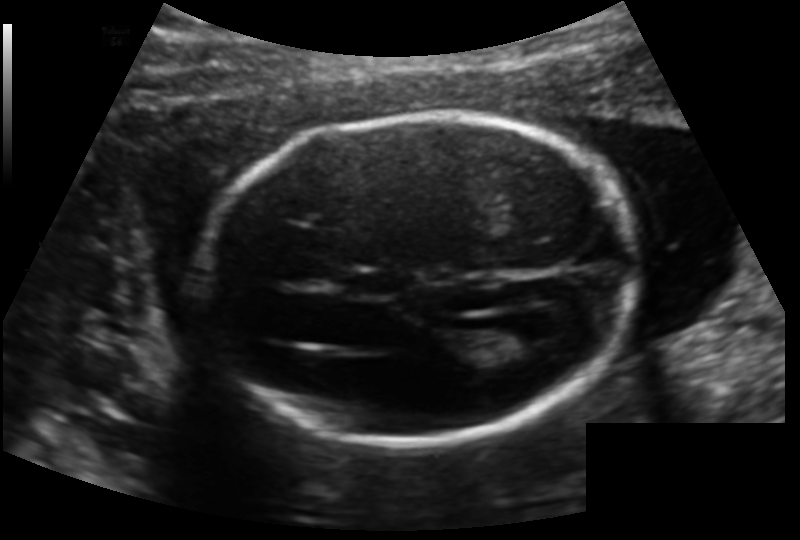
Fetal head ultrasound. Image width: 112.1 mm. Give [x1,y1,x2,y2] bounding boxes for each visible structure among: fetal head, CSP, LV.

Head: [203,114,637,444]
CSP: [348,270,401,297]
Lateral ventricle: [485,320,551,362]